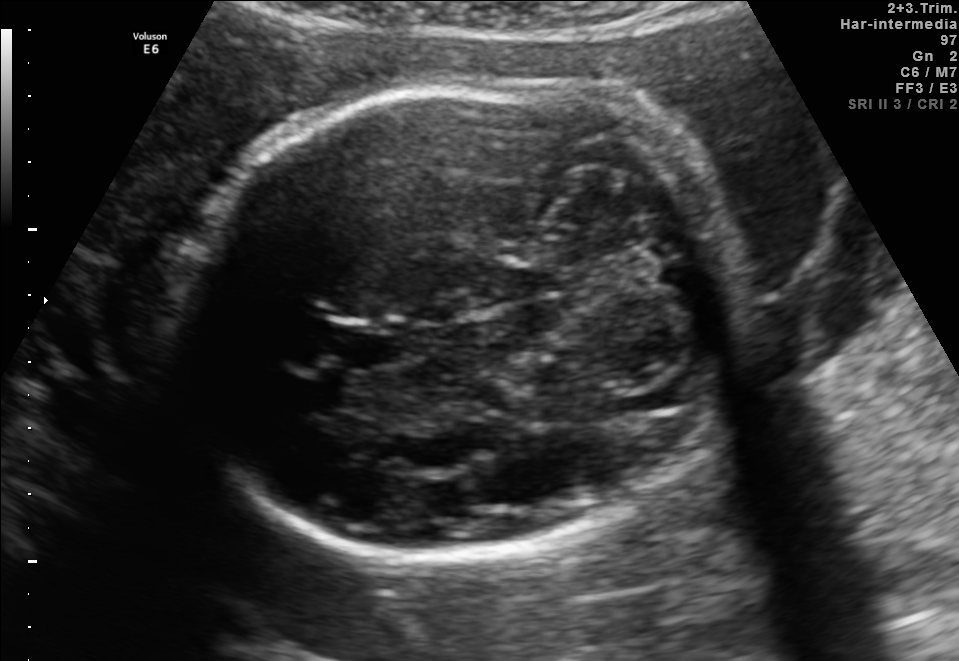
Fetal brain, trans-cerebellum plane. Locate the fetal head.

Head: [174,77,739,558]